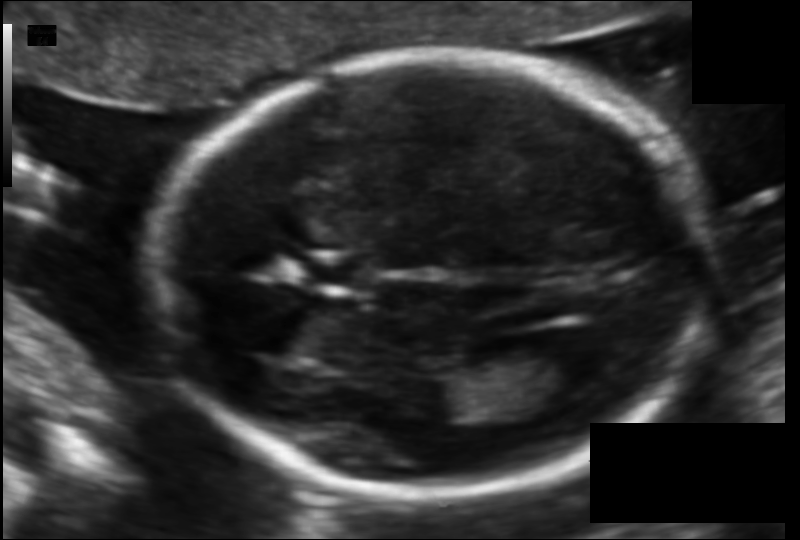
Measure the fetal head circumference shown in this ultrasound image. Image width: 83.8 mm.

Head circumference: 171.0 mm.